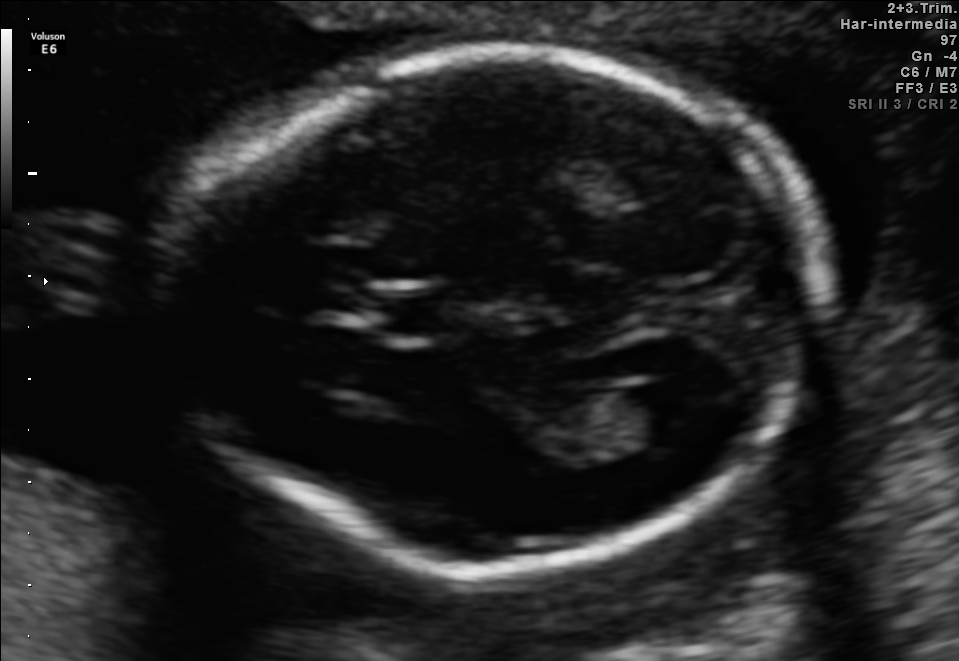
In this fetal brain, trans-ventricular plane, give bounding boxes for the head outline, cavum septum pellucidum (CSP), and lateral ventricle (LV), where visible.

Head: [149,37,840,588]
CSP: [363,297,442,336]
Lateral ventricle: [631,366,722,440]